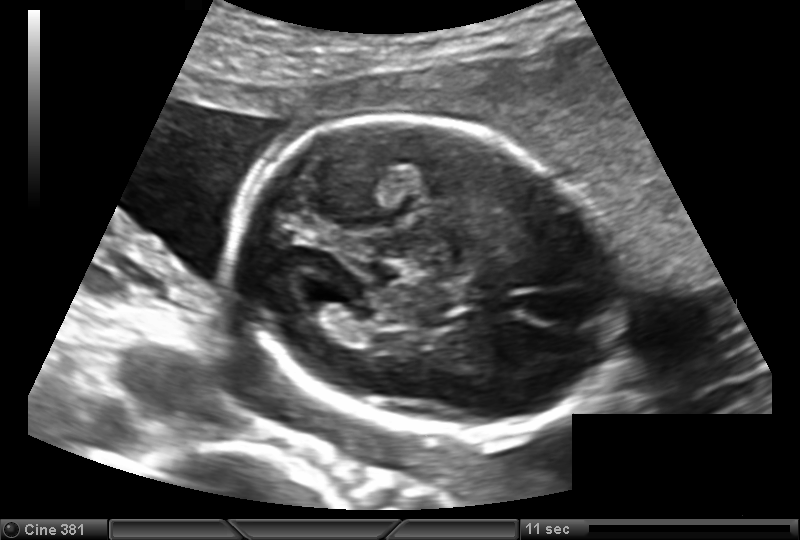
In this fetal head ultrasound, give the bounding box of the lateral ventricle. Image width: 111.0 mm.

[292,276,351,335]